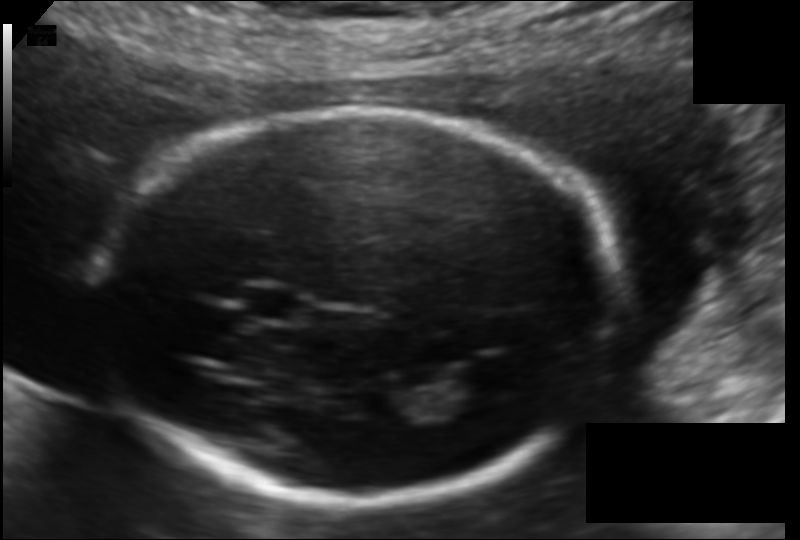
In this fetal head ultrasound, give bounding boxes for the head outline, cavum septum pellucidum (CSP), and lateral ventricle (LV), where visible. Image width: 96.1 mm.

Head: [99,113,619,501]
CSP: [242,281,306,323]
Lateral ventricle: [448,353,517,404]